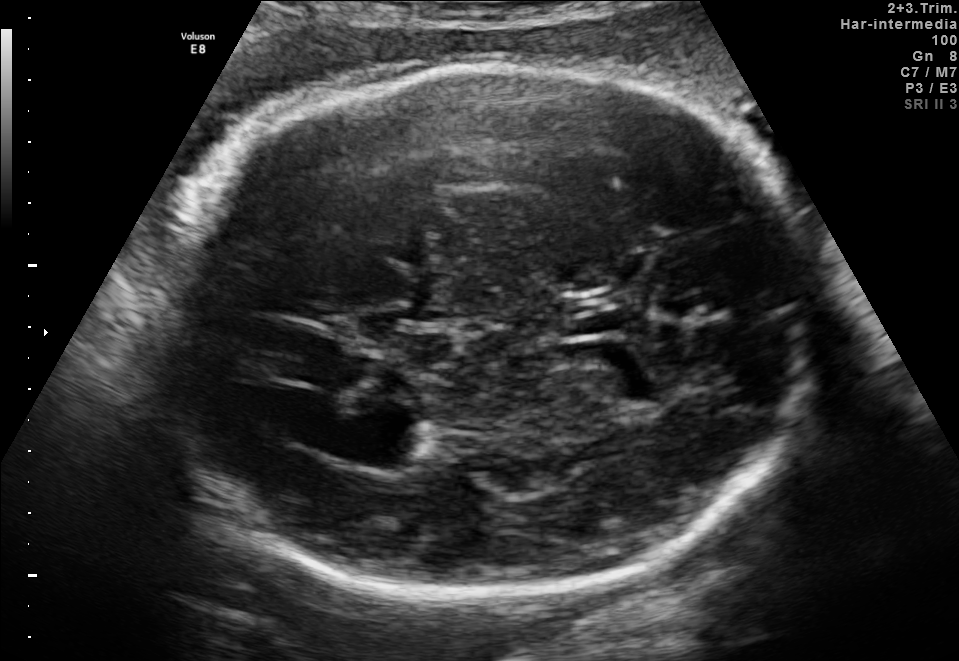
In this fetal brain, trans-thalamic plane, give the bounding box of the lateral ventricle.

[361,417,434,466]